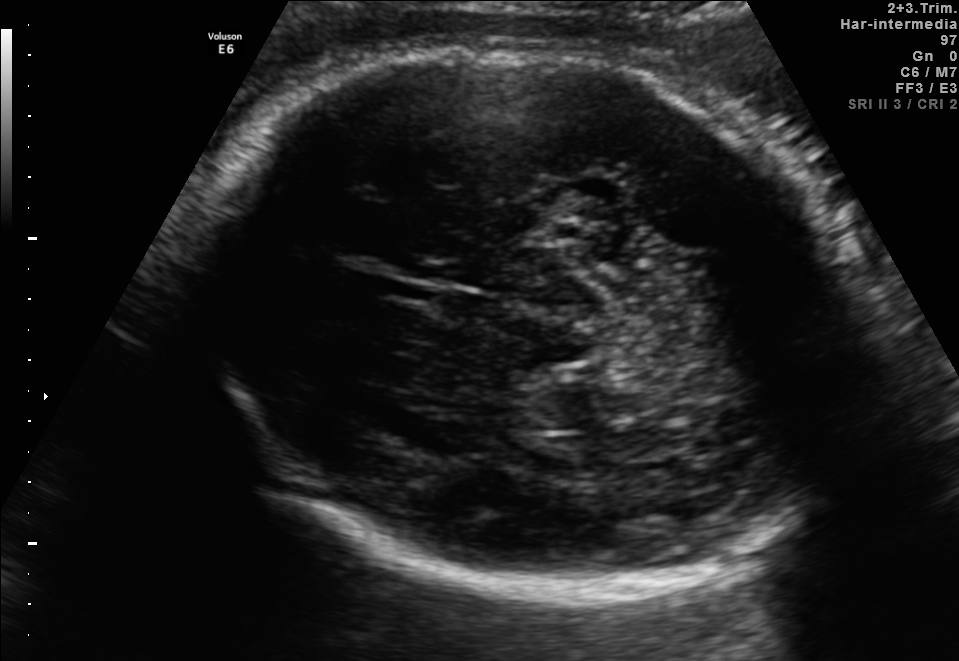
Fetal brain, trans-thalamic plane. Give [x1,y1,x2,y2] bounding boxes for each visible structure among: fetal head, CSP, LV.

Head: [192,46,863,599]